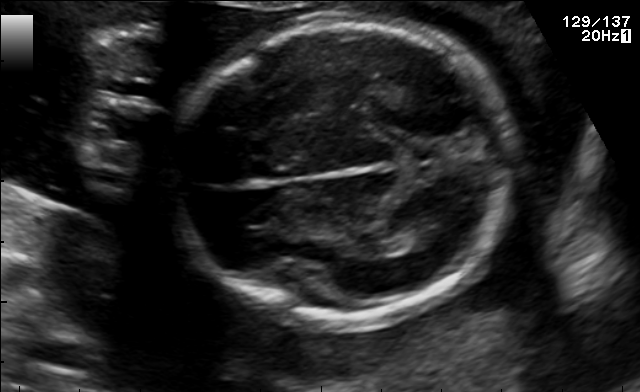
Fetal brain, trans-thalamic plane. Locate the lateral ventricle.

Lateral ventricle: [395,218,449,254]